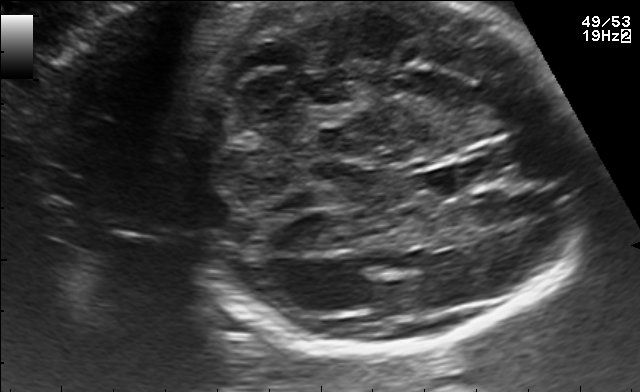
Fetal brain, trans-cerebellum plane. Locate the fetal head.

Head: [176,1,581,352]